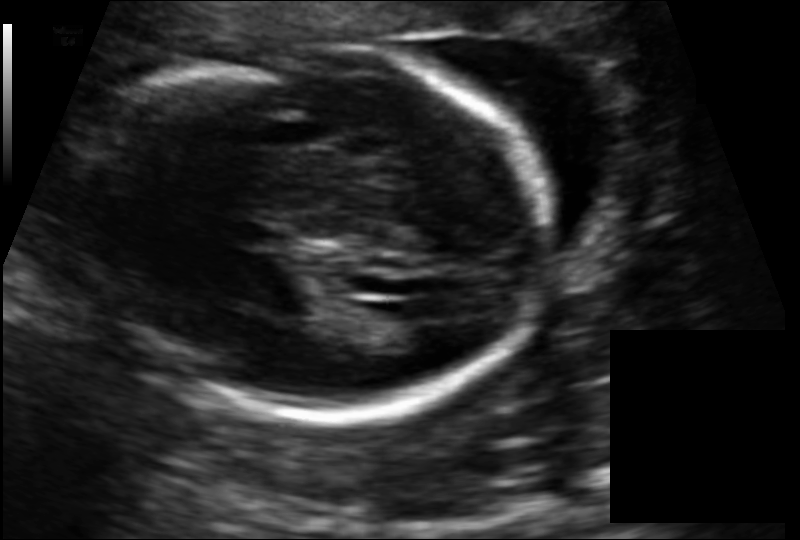
Fetal head ultrasound. Image width: 108.7 mm. Give [x1,y1,x2,y2] bounding boxes for each visible structure among: fetal head, CSP, LV.

Head: [96,47,551,418]